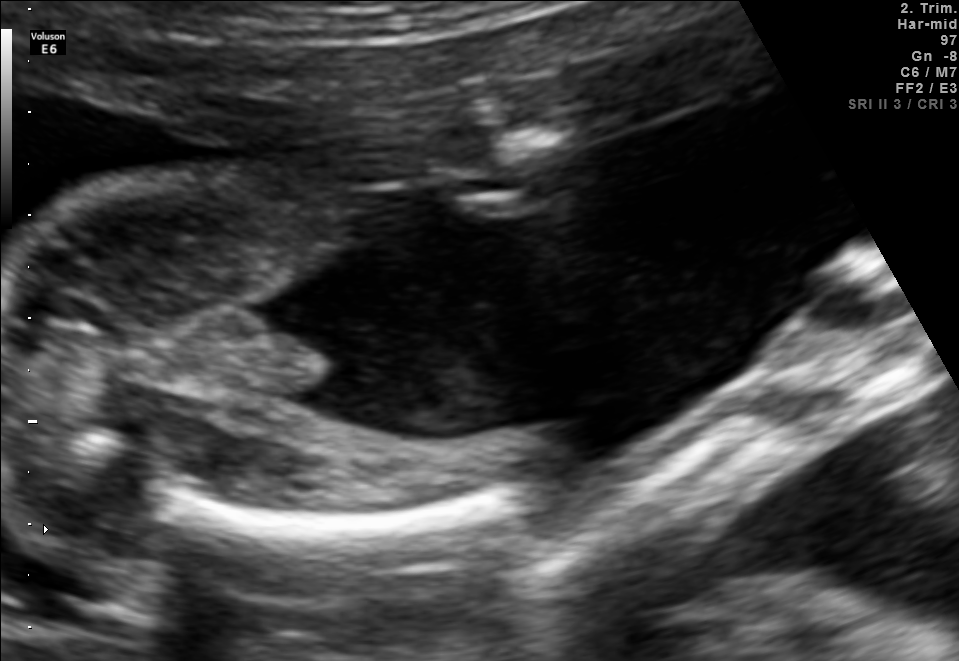
Which standard ultrasound plane is shown: fetal abdomen, fetal brain, fetal femur, fetal thorax, maternal cervix, or other? If it's fetal brain and one of the three standard brain planes (trans-thalamic, trans-cerebellum, trans-ventricular), name which.

Fetal femur